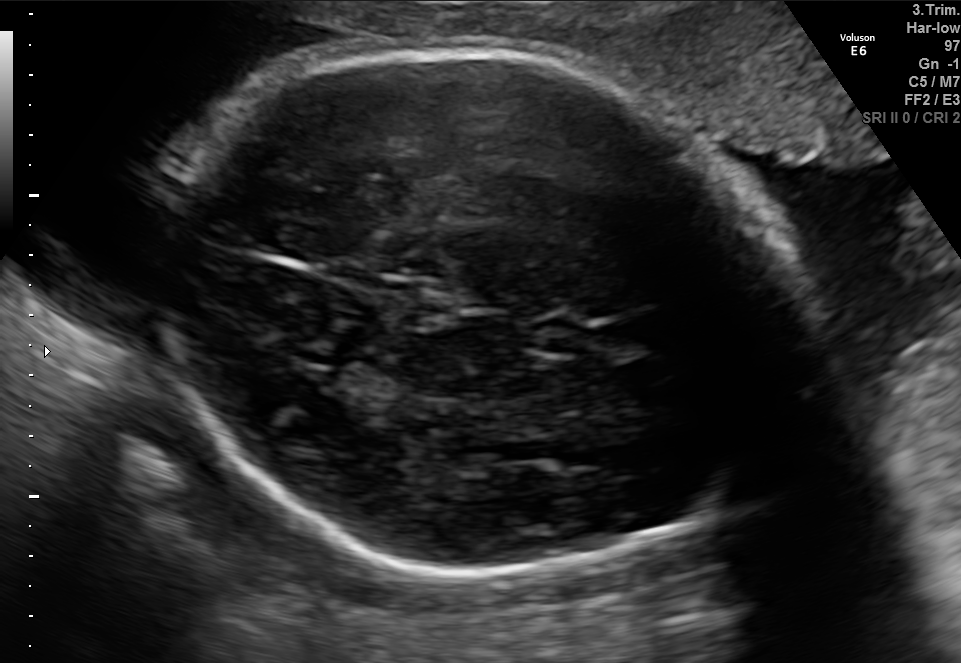
In this fetal brain, trans-thalamic plane, give bounding boxes for the head outline, cavum septum pellucidum (CSP), and lateral ventricle (LV), where visible.

Head: [153,49,804,578]